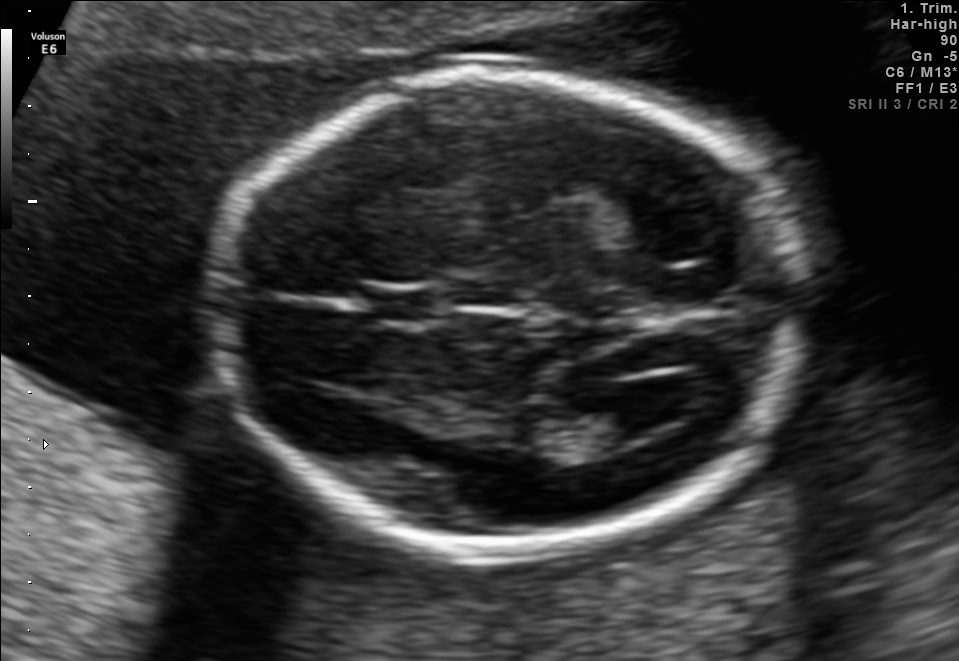
Fetal brain, trans-ventricular plane. Give [x1,y1,x2,y2] bounding boxes for each visible structure among: fetal head, CSP, LV.

Head: [197,57,828,566]
CSP: [369,291,434,321]
Lateral ventricle: [598,371,692,440]